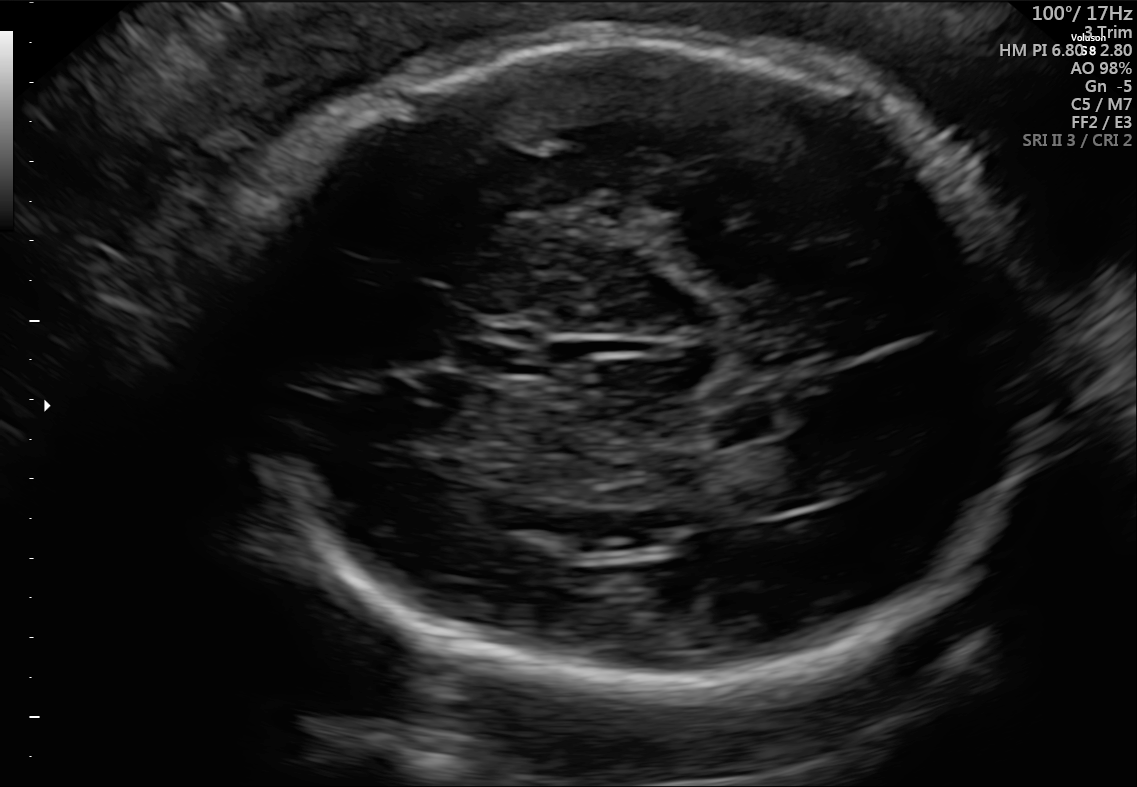
In this fetal brain, trans-thalamic plane, give the bounding box of the cavum septum pellucidum.

[467,325,546,376]